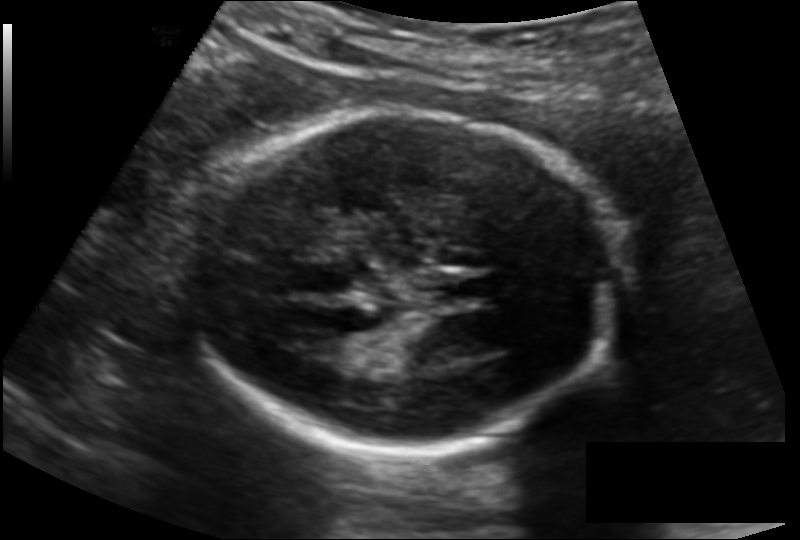
Fetal head ultrasound. Image width: 107.6 mm. Locate the fetal head.

Head: [191,112,626,454]